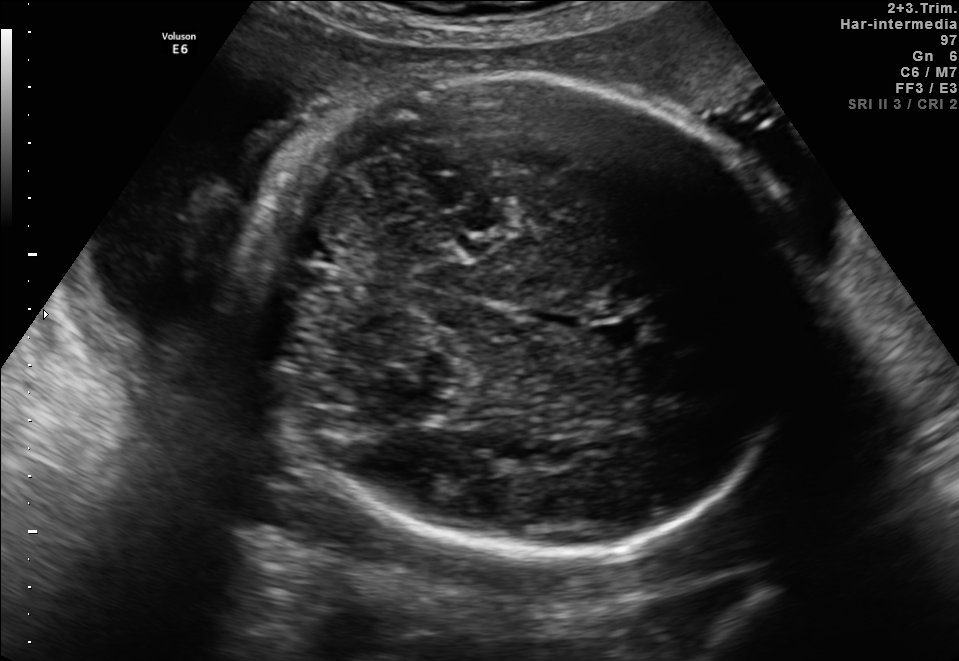
Which standard ultrasound plane is shown: fetal abdomen, fetal brain, fetal femur, fetal thorax, maternal cervix, or other? If it's fetal brain and one of the three standard brain planes (trans-thalamic, trans-cerebellum, trans-ventricular), name which.

Fetal brain (trans-cerebellum plane)